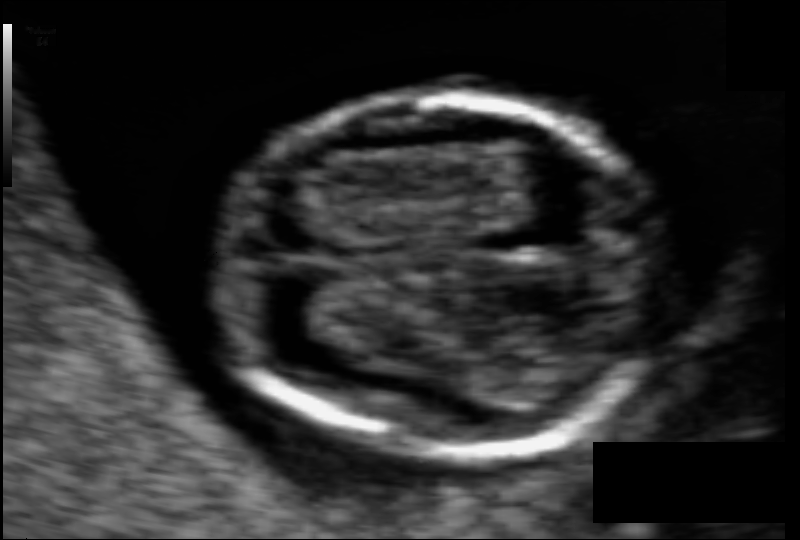
Fetal head ultrasound. Image width: 44.9 mm. Locate the fetal head and, if visible, the cavum septum pellucidum (CSP) and lateral ventricle (LV). Give bounding boxes as [x1,y1,x2,y2].

Head: [214,98,671,450]